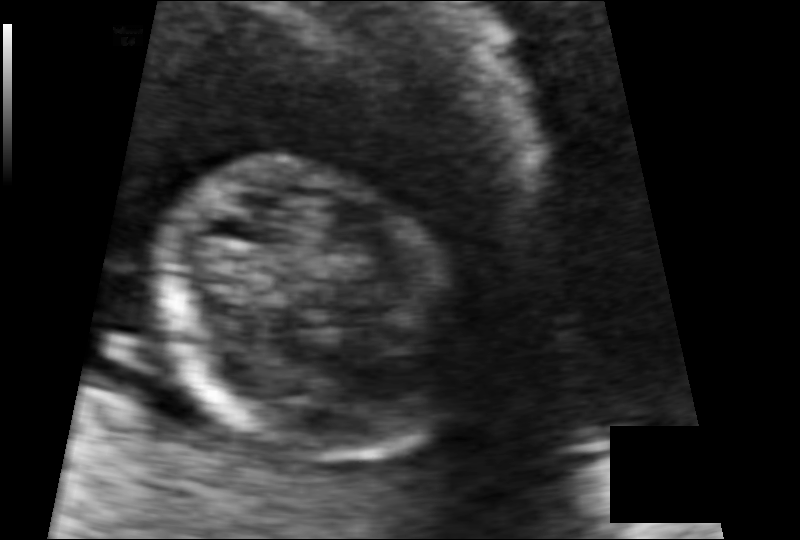
Estimate the fetal head circumference from this 2D ultrasound.

Head circumference: 79.8 mm (image width 68.4 mm).